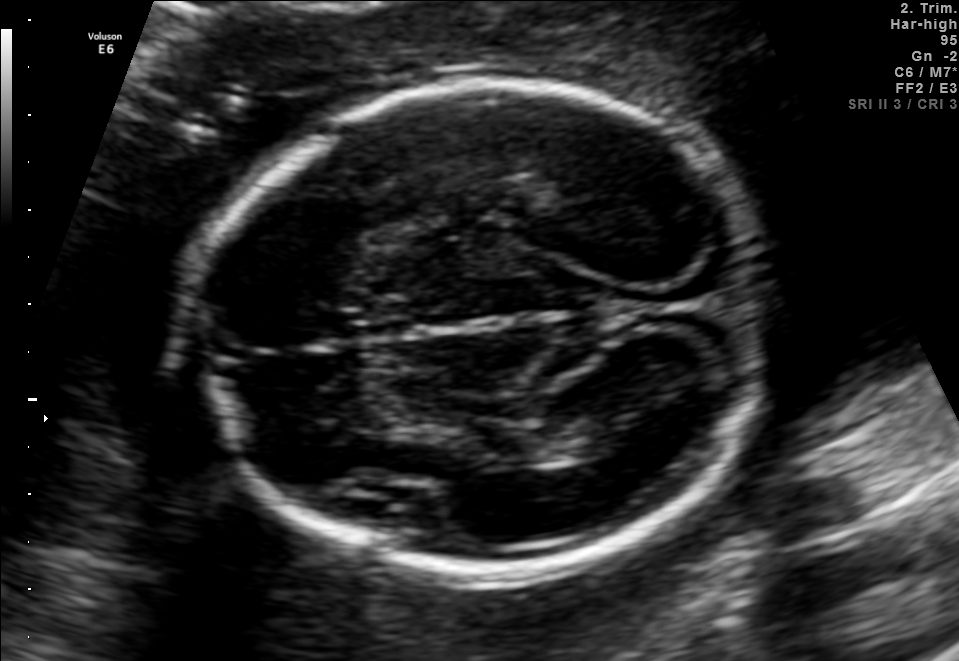
Identify the standard plane in this ultrasound image: fetal abdomen, fetal brain, fetal femur, fetal thorax, maternal cervix, or other. If it's fetal brain and one of the three standard brain planes (trans-thalamic, trans-cerebellum, trans-ventricular), name which.

Fetal brain (trans-thalamic plane)